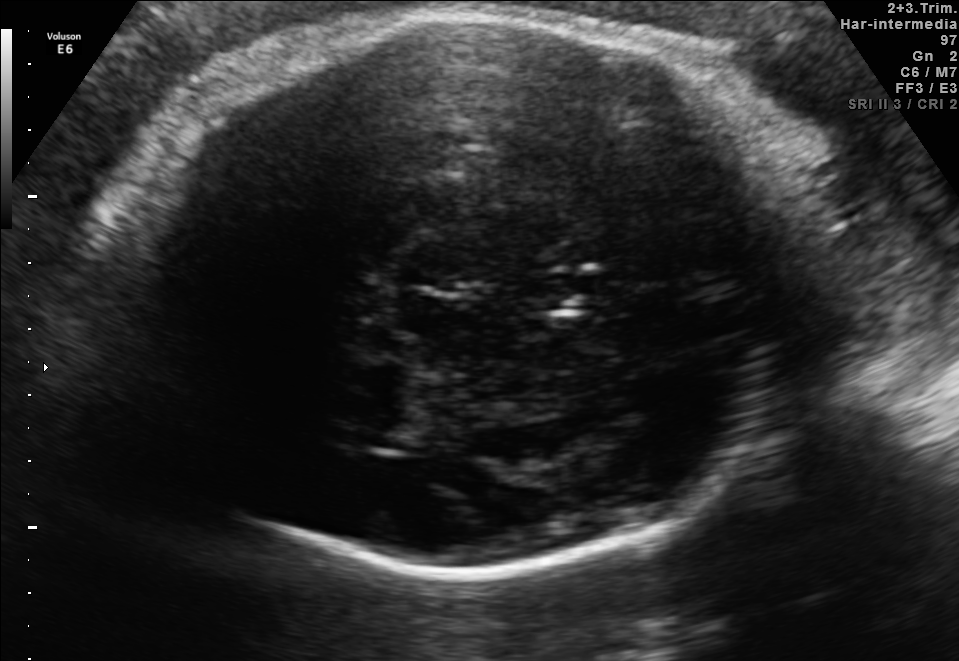
In this fetal brain, trans-thalamic plane, give the bounding box of the fetal head.

[89,14,818,567]